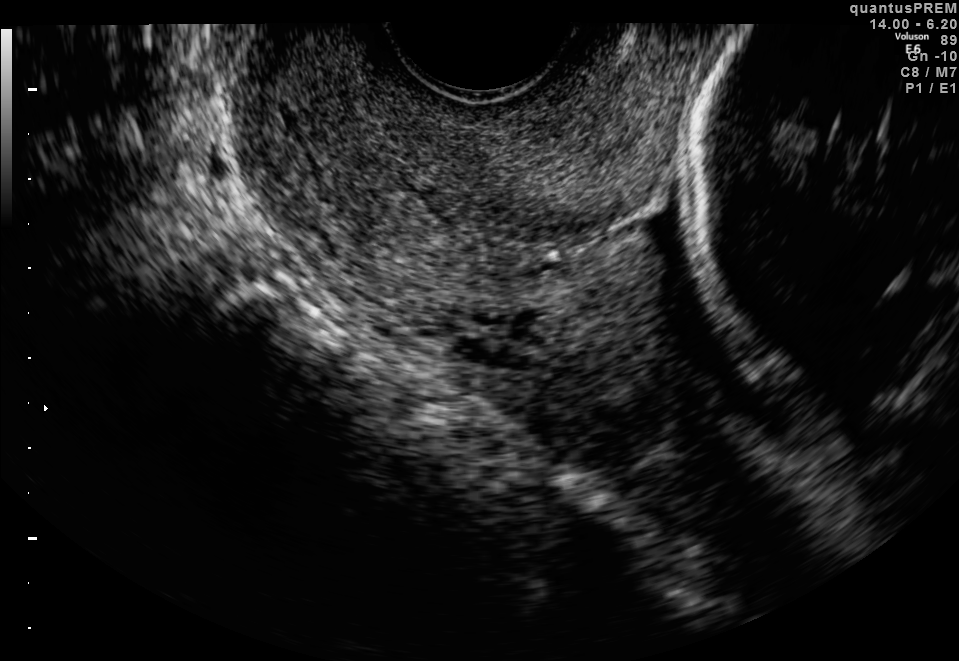
Identify the standard plane in this ultrasound image: fetal abdomen, fetal brain, fetal femur, fetal thorax, maternal cervix, or other. If it's fetal brain and one of the three standard brain planes (trans-thalamic, trans-cerebellum, trans-ventricular), name which.

Maternal cervix